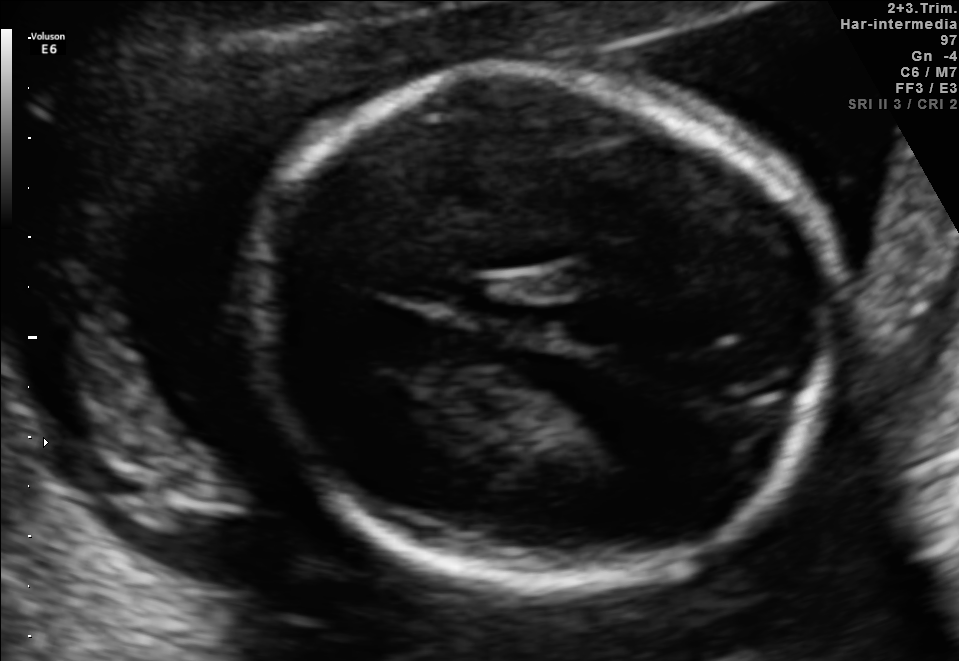
Fetal brain, trans-thalamic plane. Locate the fetal head.

Head: [250,61,831,582]